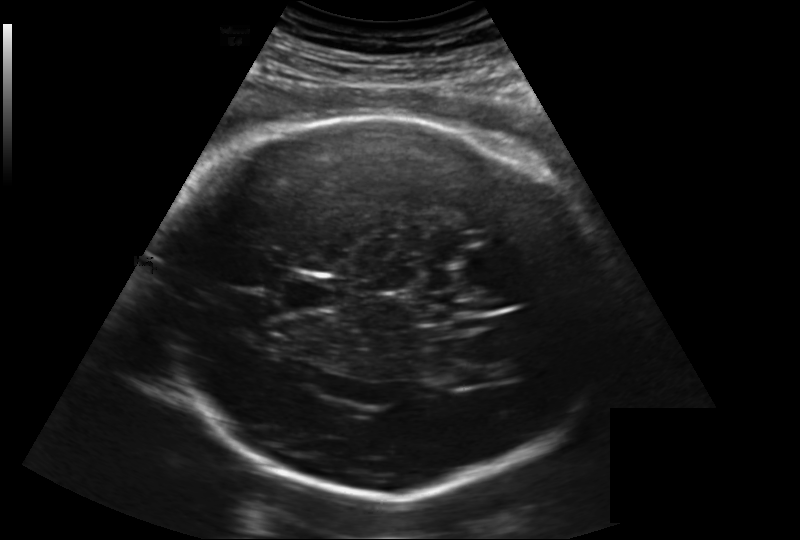
Fetal head ultrasound. Image width: 175.3 mm. Locate the fetal head.

Head: [158,116,611,499]